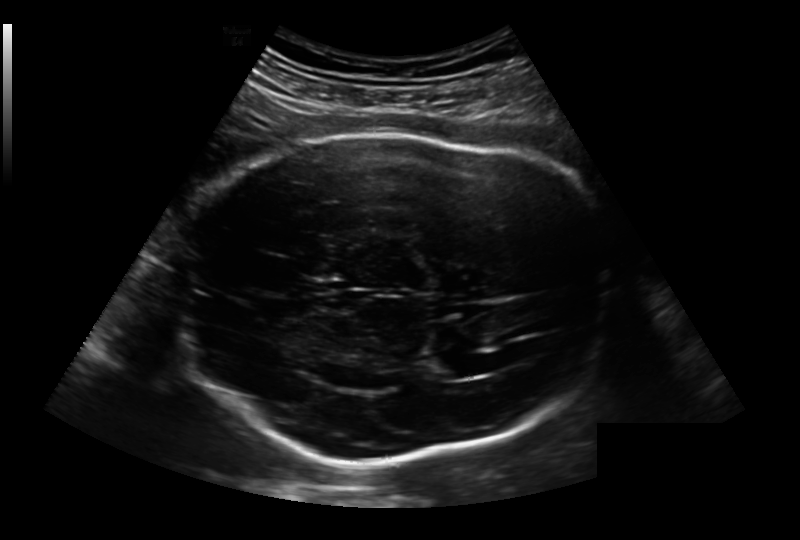
Fetal head ultrasound. Image width: 188.6 mm. Locate the fetal head.

Head: [170,136,611,462]